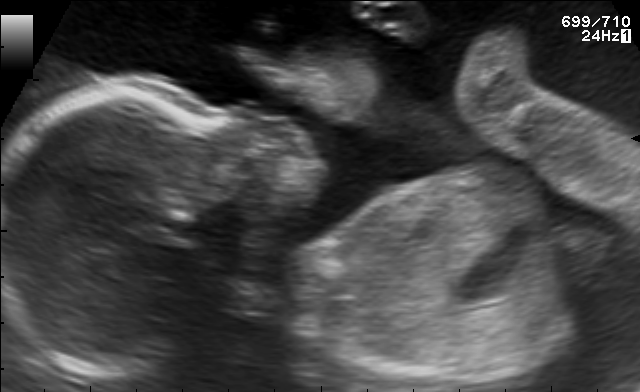
Which standard ultrasound plane is shown: fetal abdomen, fetal brain, fetal femur, fetal thorax, maternal cervix, or other? If it's fetal brain and one of the three standard brain planes (trans-thalamic, trans-cerebellum, trans-ventricular), name which.

Other